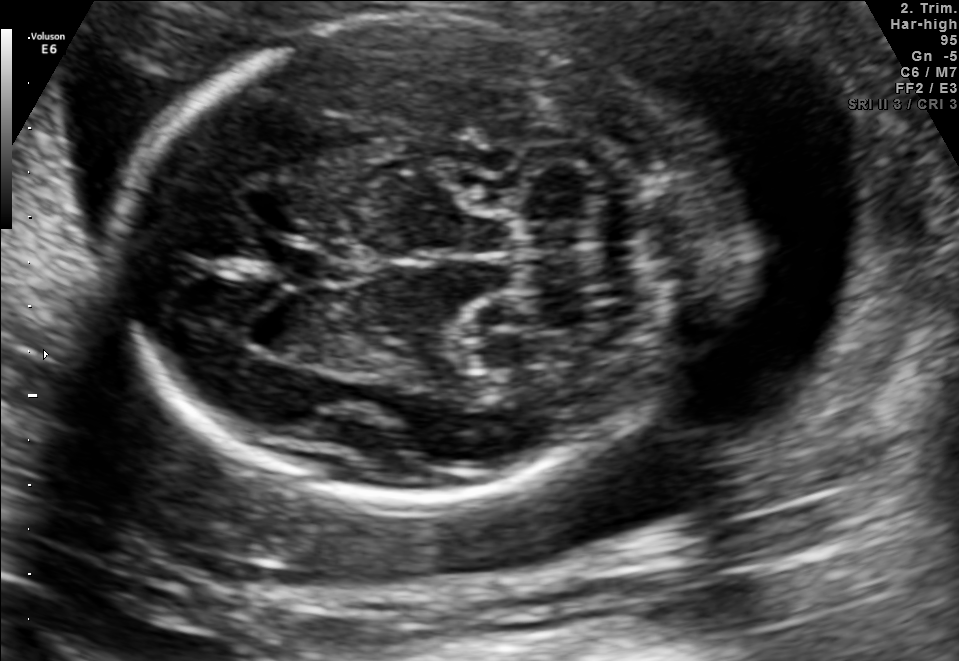
Fetal brain, trans-cerebellum plane. Give [x1,y1,x2,y2] bounding boxes for each visible structure among: fetal head, CSP, LV.

Head: [124,14,719,501]
CSP: [271,243,340,290]